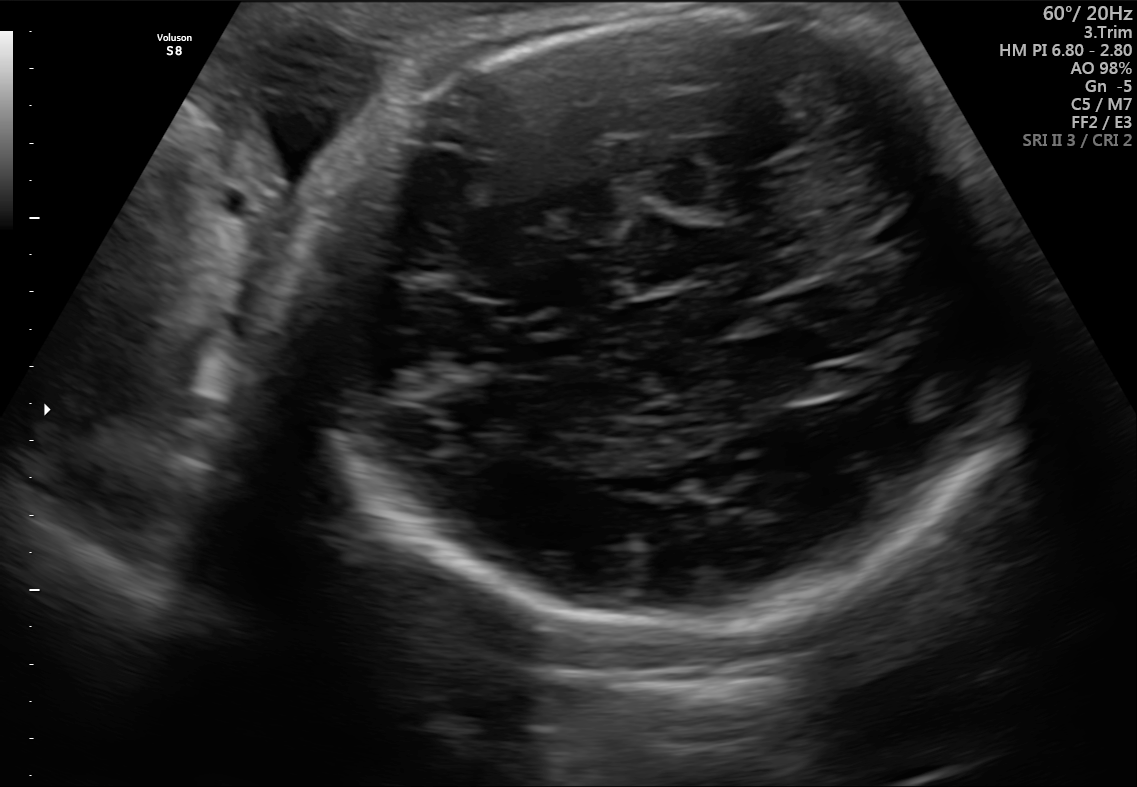
Fetal brain, trans-cerebellum plane. Locate the fetal head and, if visible, the cavum septum pellucidum (CSP) and lateral ventricle (LV). Give bounding boxes as [x1,y1,x2,y2].

Head: [314,8,1020,631]